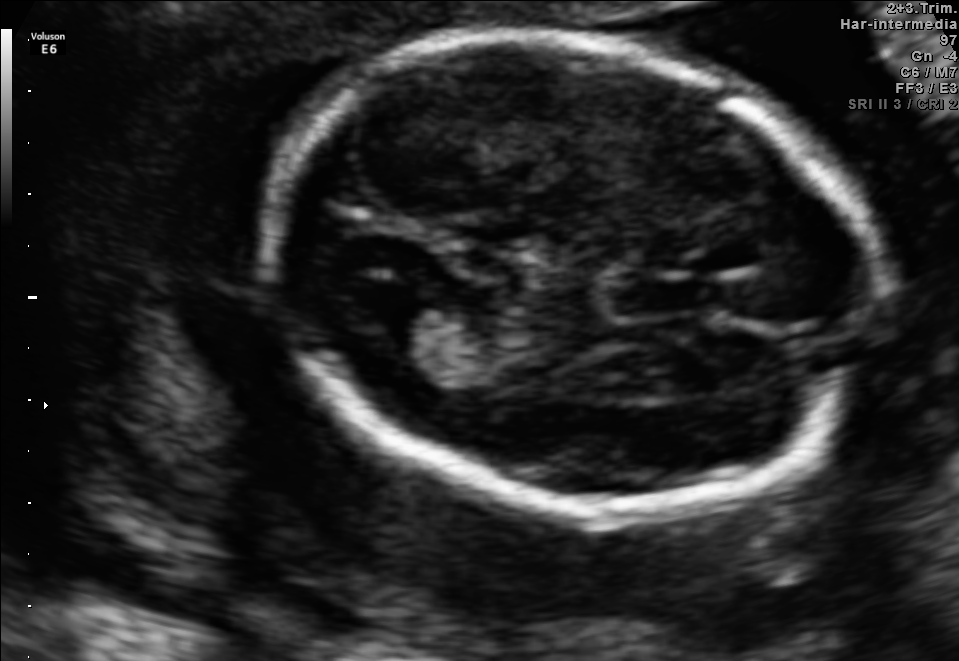
Fetal brain, trans-ventricular plane. Give [x1,y1,x2,y2] bounding boxes for each visible structure among: fetal head, CSP, LV.

Head: [251,23,888,528]